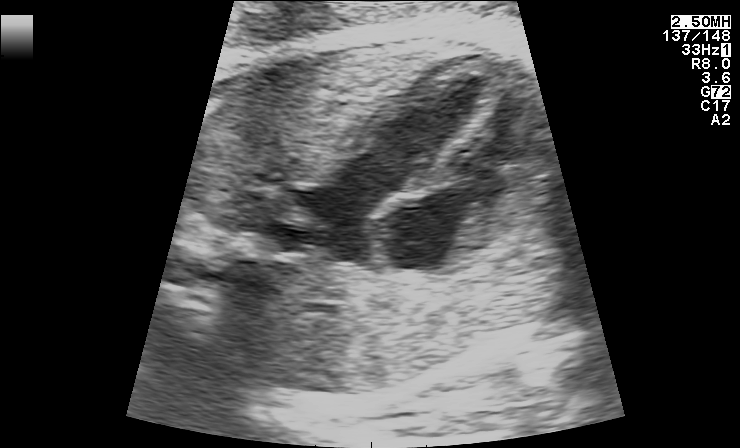
Identify the standard plane in this ultrasound image: fetal abdomen, fetal brain, fetal femur, fetal thorax, maternal cervix, or other. If it's fetal brain and one of the three standard brain planes (trans-thalamic, trans-cerebellum, trans-ventricular), name which.

Fetal thorax